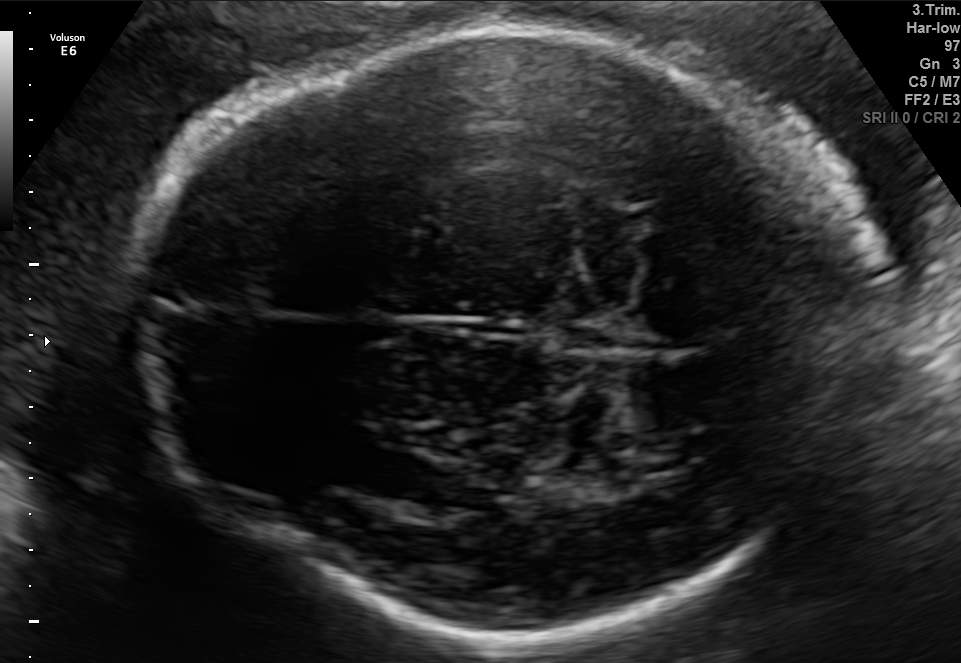
Which standard ultrasound plane is shown: fetal abdomen, fetal brain, fetal femur, fetal thorax, maternal cervix, or other? If it's fetal brain and one of the three standard brain planes (trans-thalamic, trans-cerebellum, trans-ventricular), name which.

Fetal brain (trans-ventricular plane)